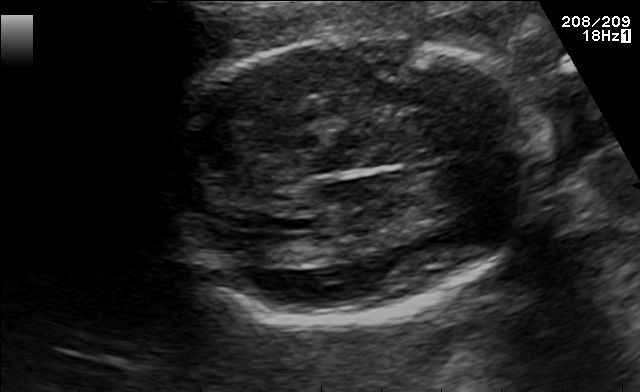
In this fetal brain, trans-thalamic plane, give bounding boxes for the head outline, cavum septum pellucidum (CSP), and lateral ventricle (LV), where visible.

Head: [163,34,545,317]
Lateral ventricle: [246,234,314,264]